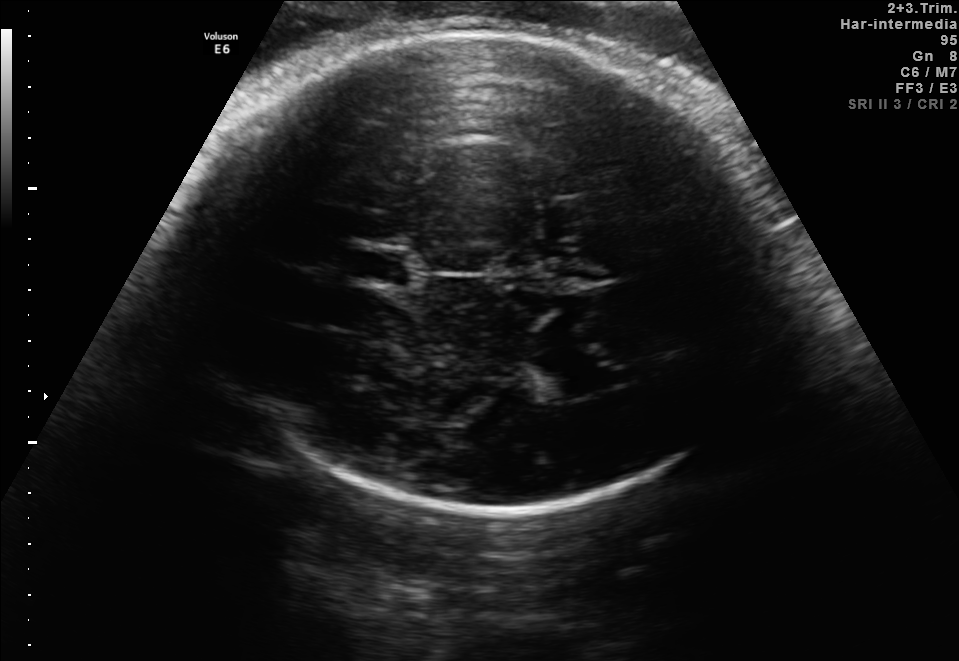
In this fetal brain, trans-thalamic plane, give bounding boxes for the head outline, cavum septum pellucidum (CSP), and lateral ventricle (LV), where visible.

Head: [179,32,782,513]
CSP: [353,246,411,288]
Lateral ventricle: [525,343,605,407]